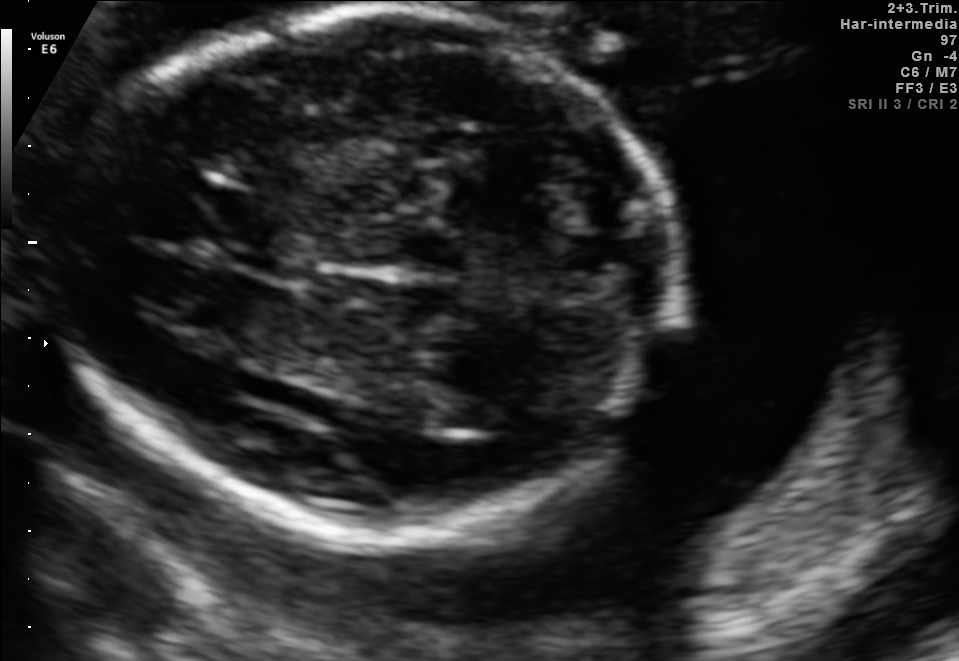
Fetal brain, trans-thalamic plane. Locate the fetal head and, if visible, the cavum septum pellucidum (CSP) and lateral ventricle (LV). Give bounding boxes as [x1,y1,x2,y2].

Head: [41,11,704,520]
CSP: [187,183,316,279]
Lateral ventricle: [434,396,515,435]